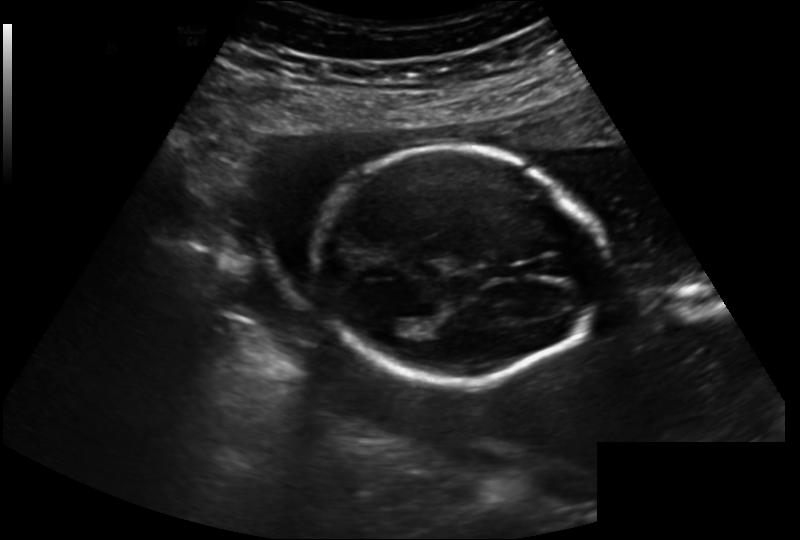
Fetal head ultrasound. Image width: 161.6 mm. Where is the fetal head?

Head bounding box: [312,146,601,382]